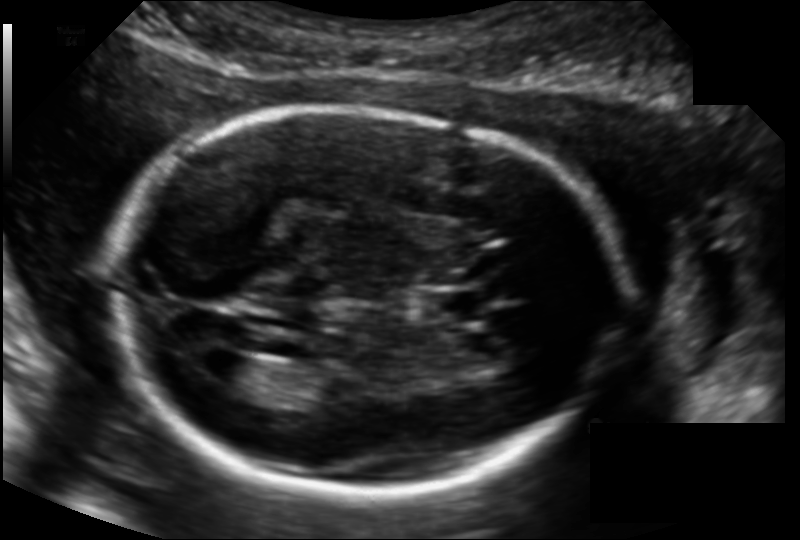
Fetal head ultrasound. Image width: 107.7 mm. Locate the lateral ventricle.

Lateral ventricle: [194,343,267,397]